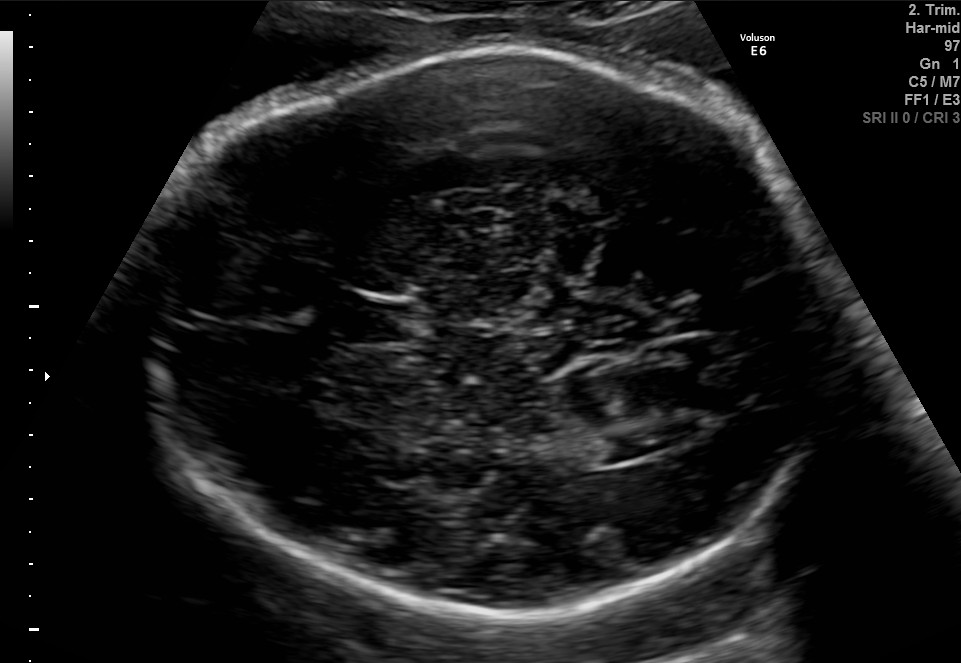
Fetal brain, trans-ventricular plane. Locate the cavum septum pellucidum.

CSP: [342,301,410,343]